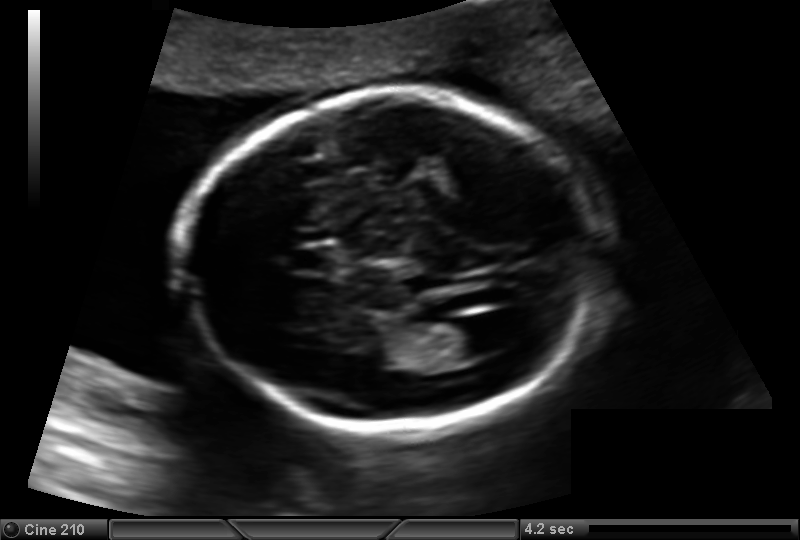
In this fetal head ultrasound, give the bounding box of the fetal head. Image width: 109.7 mm.

[186,90,599,431]